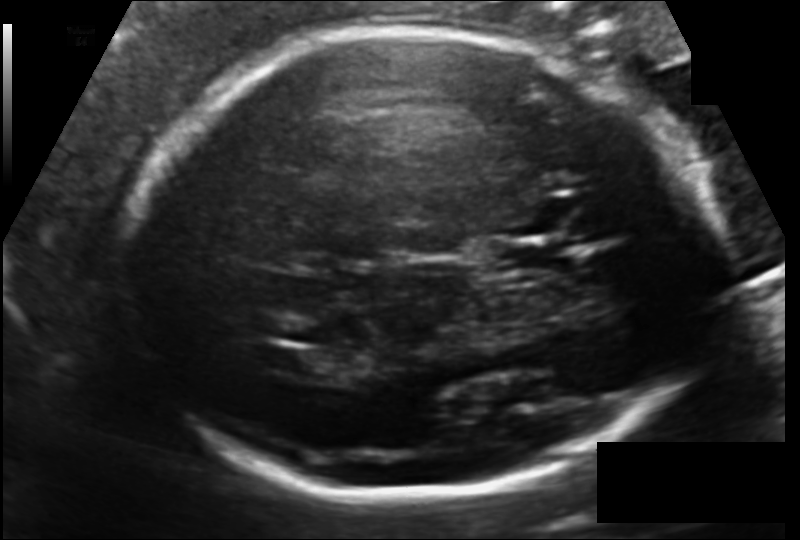
Fetal head ultrasound. Image width: 106.4 mm. Give [x1,y1,x2,y2] bounding boxes for each visible structure among: fetal head, CSP, LV.

Head: [115,31,718,494]
CSP: [485,234,572,276]
Lateral ventricle: [264,346,327,379]